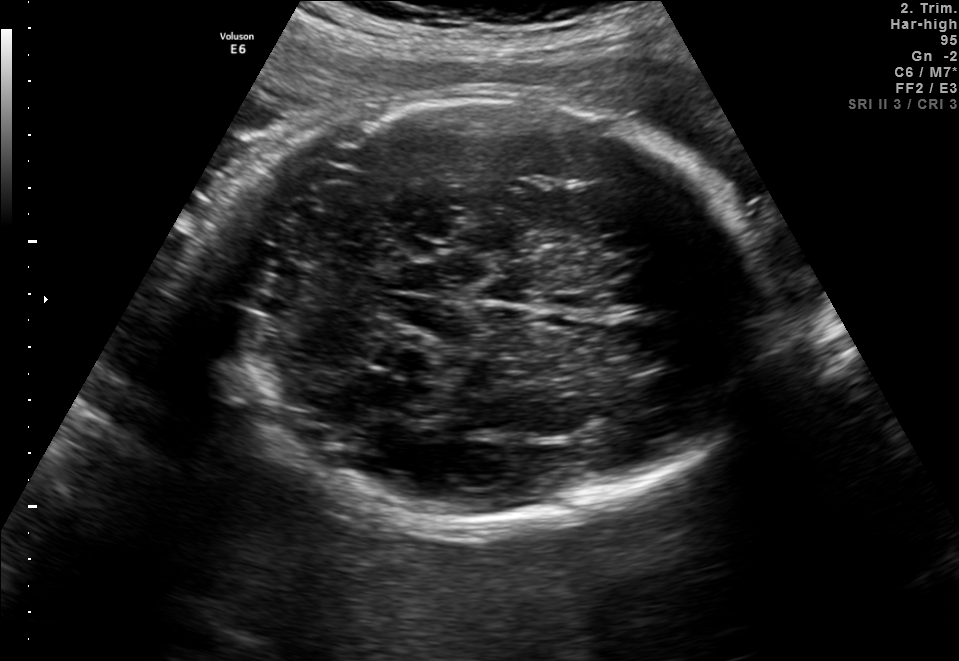
In this fetal brain, trans-cerebellum plane, give bounding boxes for the head outline, cavum septum pellucidum (CSP), and lateral ventricle (LV), where visible.

Head: [222,98,753,523]